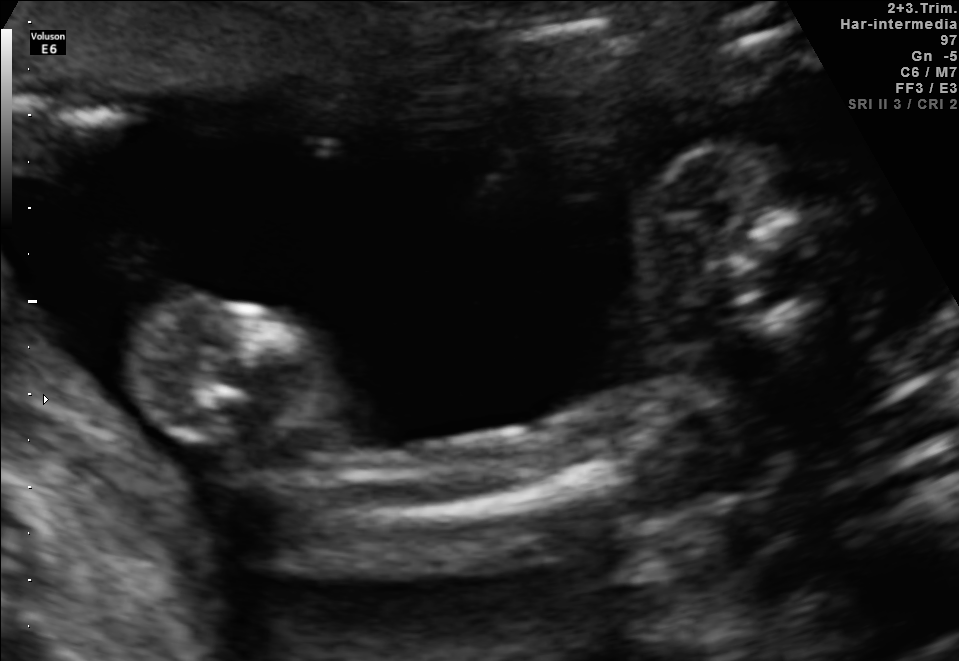
Identify the standard plane in this ultrasound image: fetal abdomen, fetal brain, fetal femur, fetal thorax, maternal cervix, or other. If it's fetal brain and one of the three standard brain planes (trans-thalamic, trans-cerebellum, trans-ventricular), name which.

Other